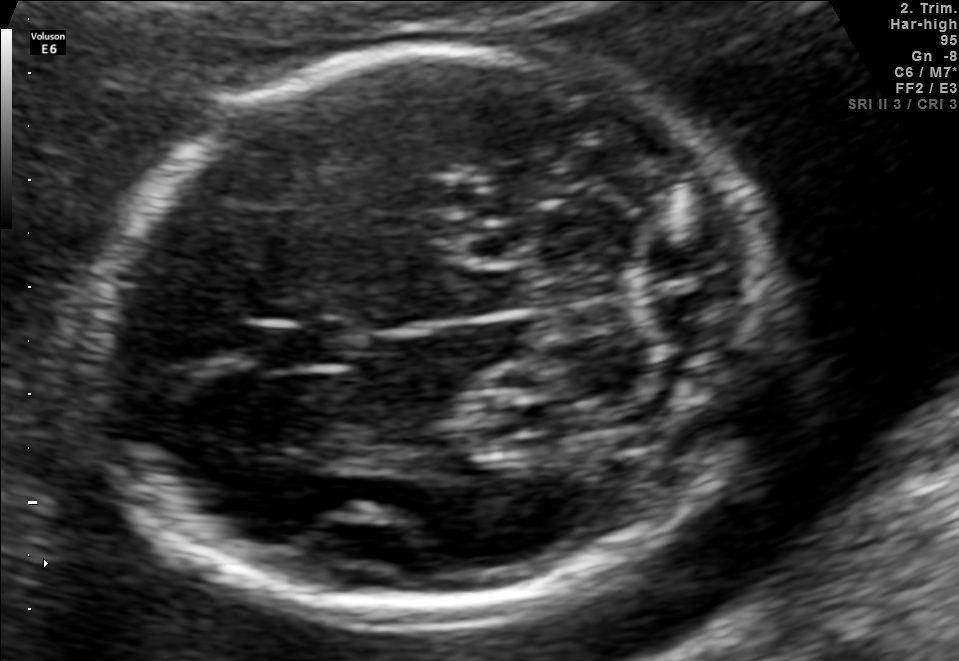
Fetal brain, trans-cerebellum plane. Give [x1,y1,x2,y2] bounding boxes for each visible structure among: fetal head, CSP, LV.

Head: [94,45,765,618]
CSP: [253,320,354,370]